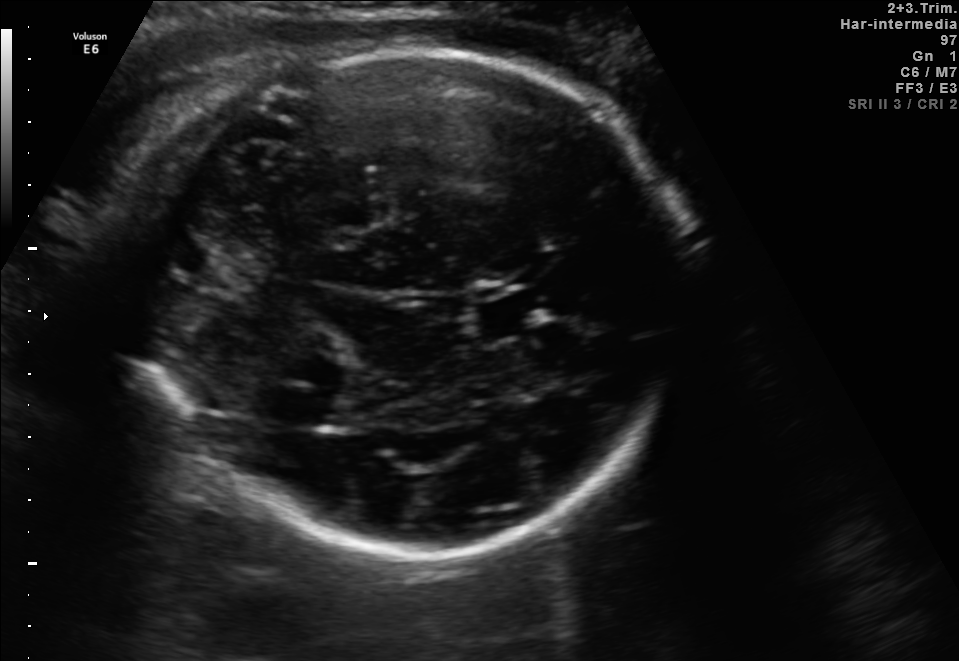
In this fetal brain, trans-thalamic plane, give the bounding box of the lateral ventricle.

[269,391,340,424]